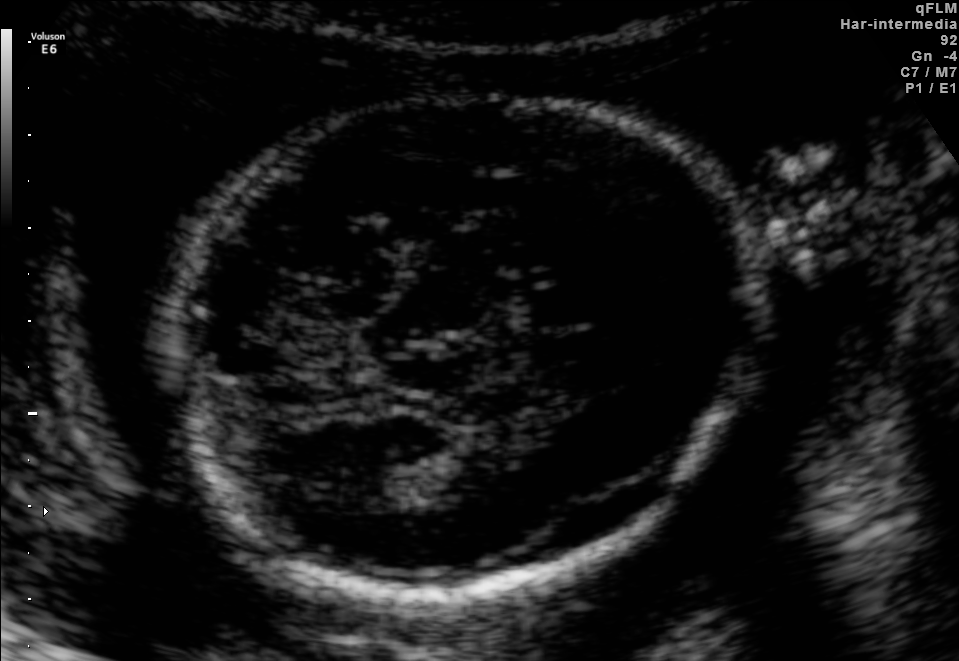
Fetal brain, trans-thalamic plane. Locate the fetal head and, if visible, the cavum septum pellucidum (CSP) and lateral ventricle (LV). Give bounding boxes as [x1,y1,x2,y2].

Head: [167,92,752,593]
Lateral ventricle: [331,464,404,514]